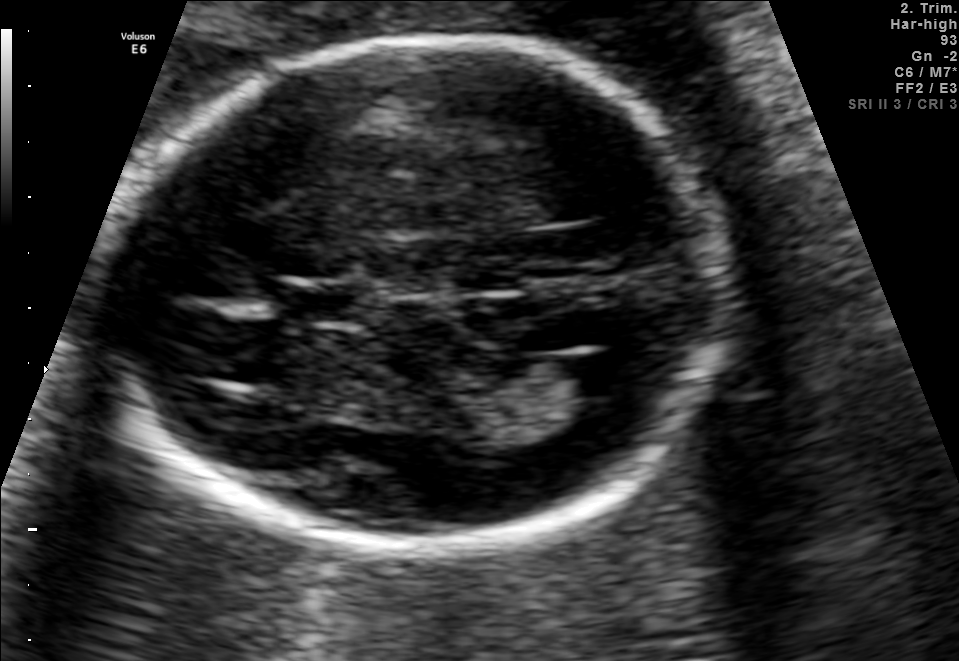
Fetal brain, trans-ventricular plane. Locate the lateral ventricle.

Lateral ventricle: [539,347,634,404]